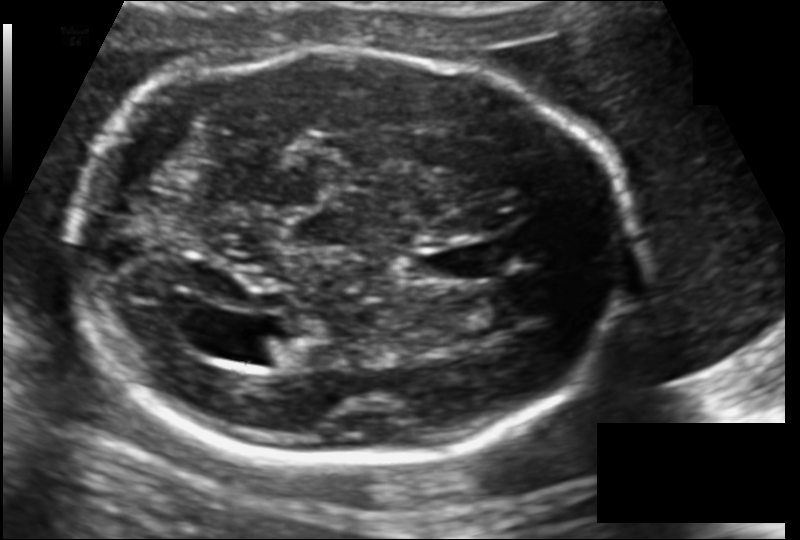
Fetal head ultrasound. Image width: 110.0 mm. Locate the fetal head and, if visible, the cavum septum pellucidum (CSP) and lateral ventricle (LV). Give bounding boxes as [x1,y1,x2,y2].

Head: [70,49,636,460]
CSP: [416,238,501,288]
Lateral ventricle: [240,328,306,372]